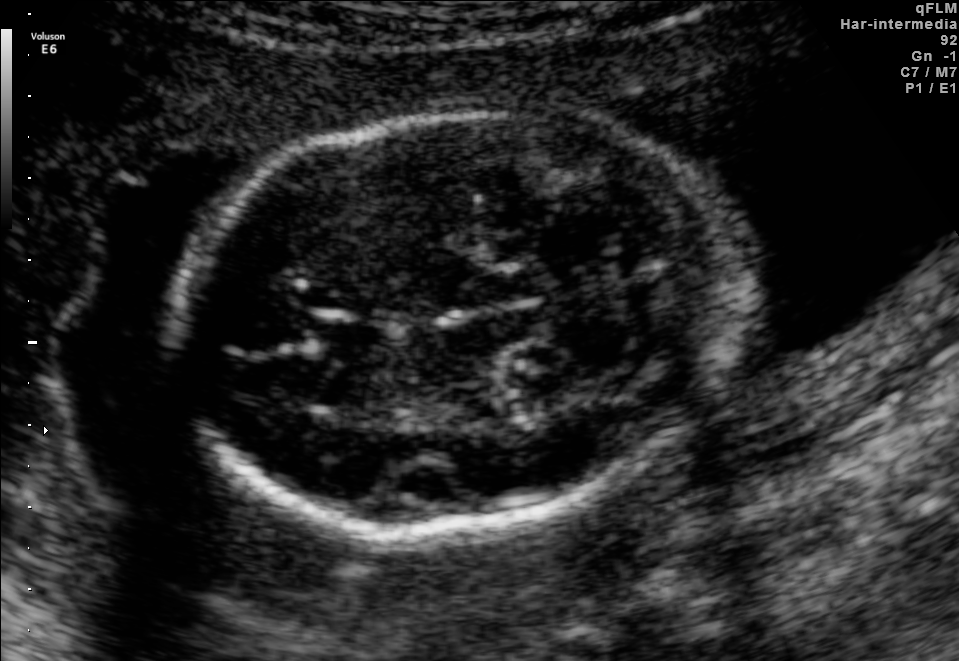
Fetal brain, trans-cerebellum plane. Where is the cavum septum pellucidum?

CSP bounding box: [318,316,393,361]